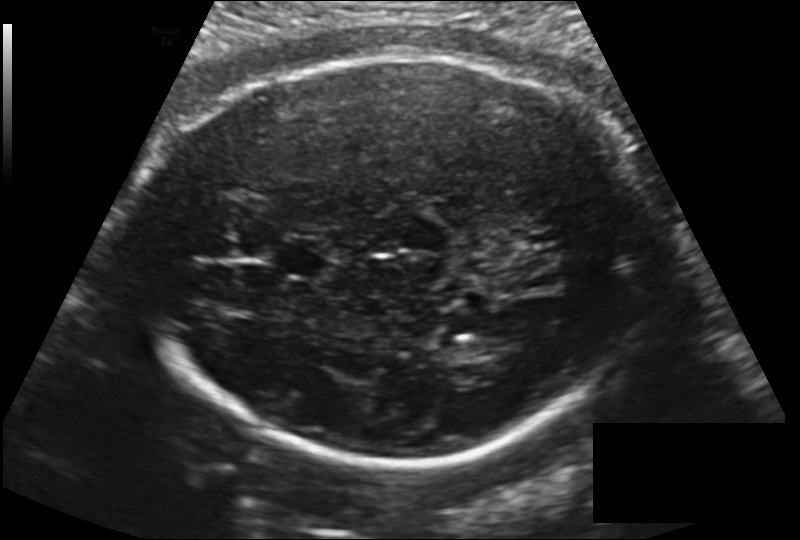
In this fetal head ultrasound, give the bounding box of the cavum septum pellucidum. Image width: 144.8 mm.

[274,237,336,279]